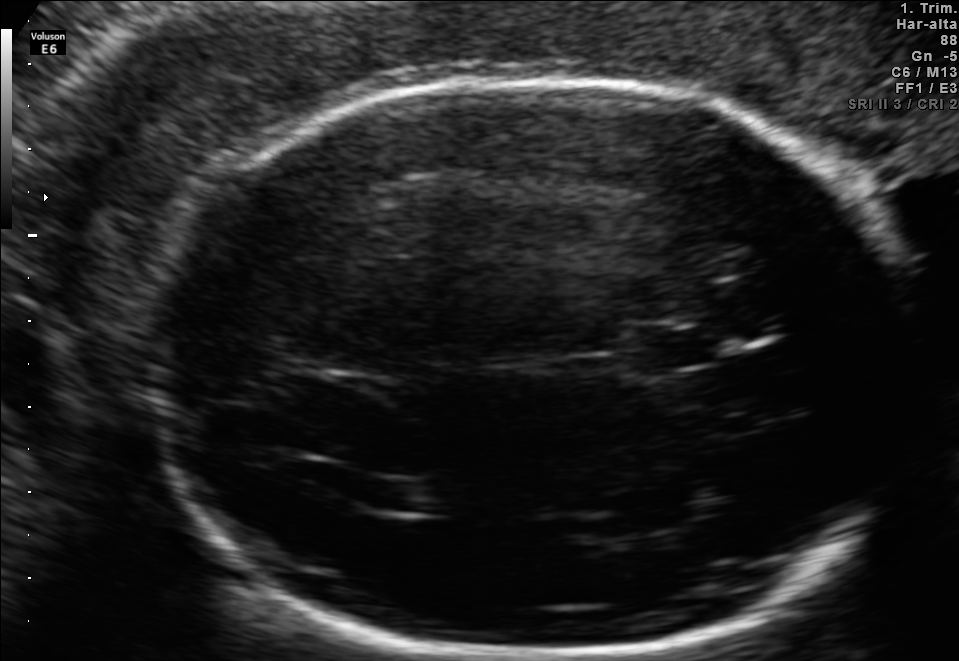
In this fetal brain, trans-thalamic plane, give the bounding box of the lateral ventricle.

[371,480,452,515]